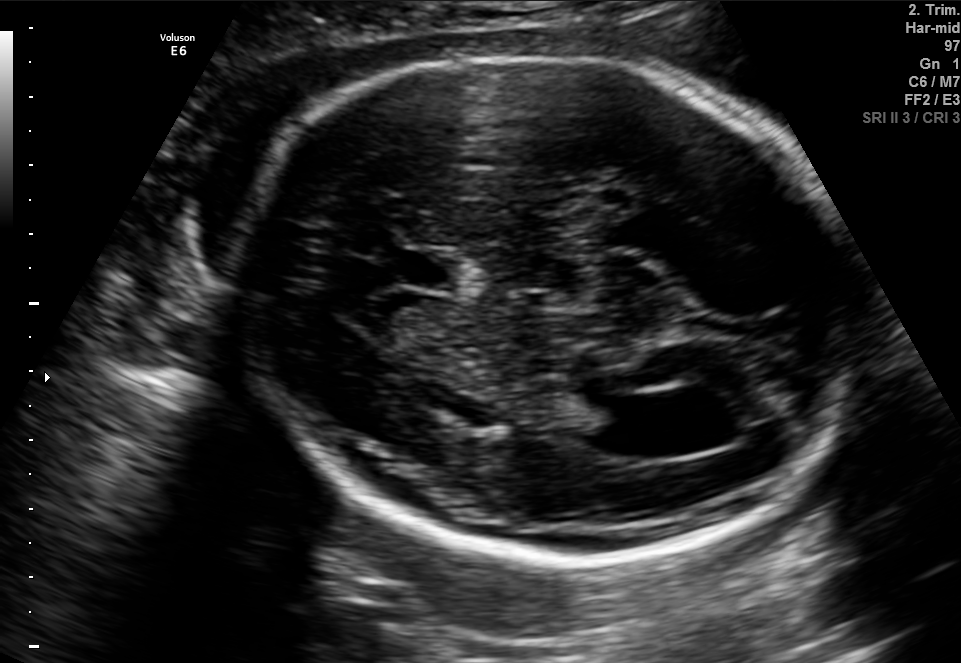
Identify the standard plane in this ultrasound image: fetal abdomen, fetal brain, fetal femur, fetal thorax, maternal cervix, or other. If it's fetal brain and one of the three standard brain planes (trans-thalamic, trans-cerebellum, trans-ventricular), name which.

Fetal brain (trans-ventricular plane)